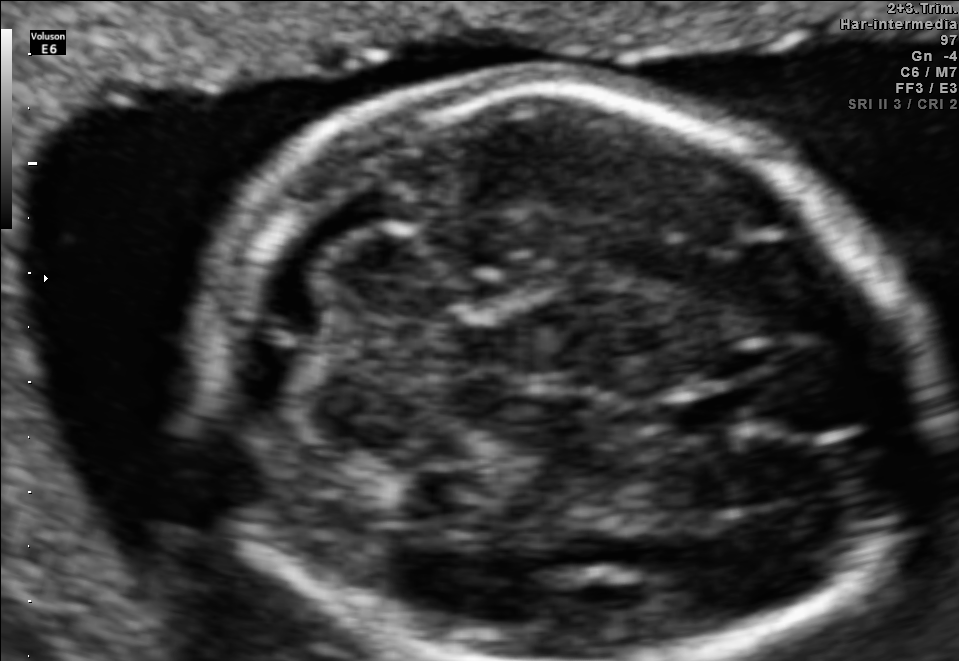
In this fetal brain, trans-cerebellum plane, give the bounding box of the cavum septum pellucidum.

[666,381,770,447]